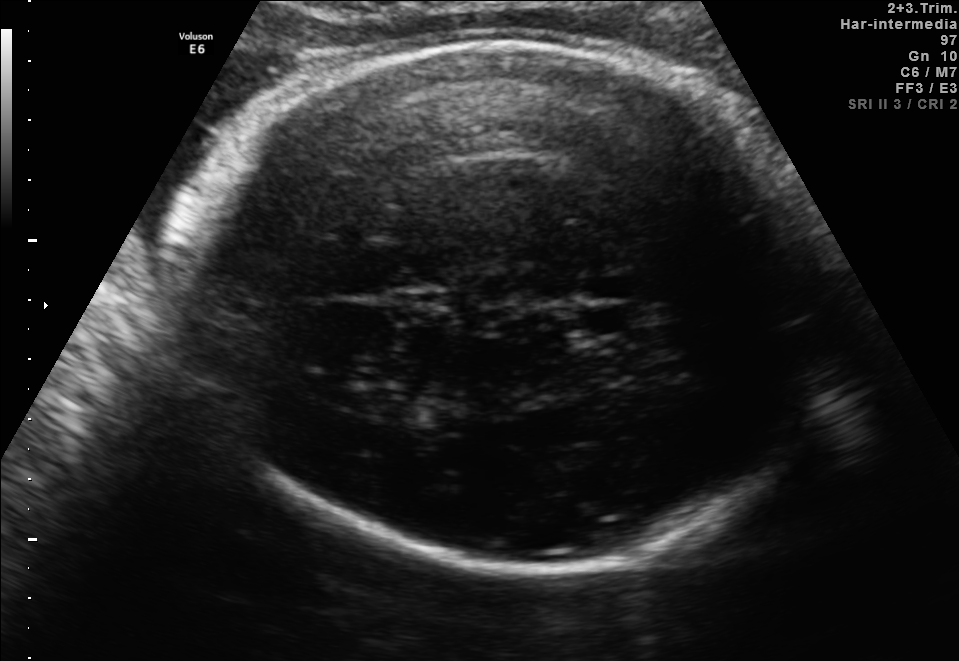
In this fetal brain, trans-thalamic plane, give the bounding box of the cavum septum pellucidum.

[580,304,629,337]